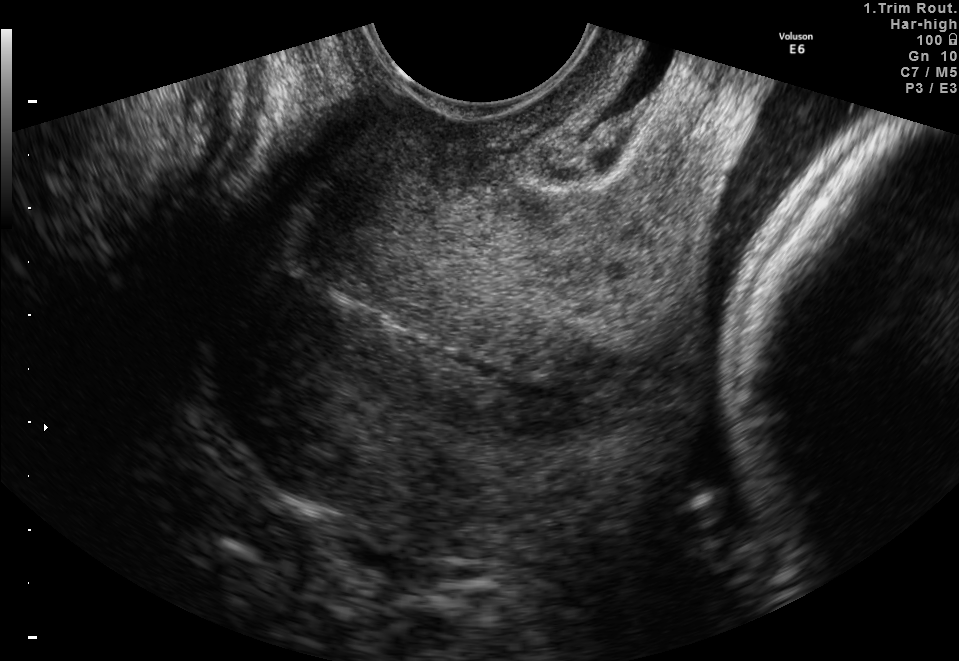
Classify this ultrasound image as one of these — fetal abdomen, fetal brain, fetal femur, fetal thorax, maternal cervix, or other. If it's fetal brain and one of the three standard brain planes (trans-thalamic, trans-cerebellum, trans-ventricular), name which.

Maternal cervix